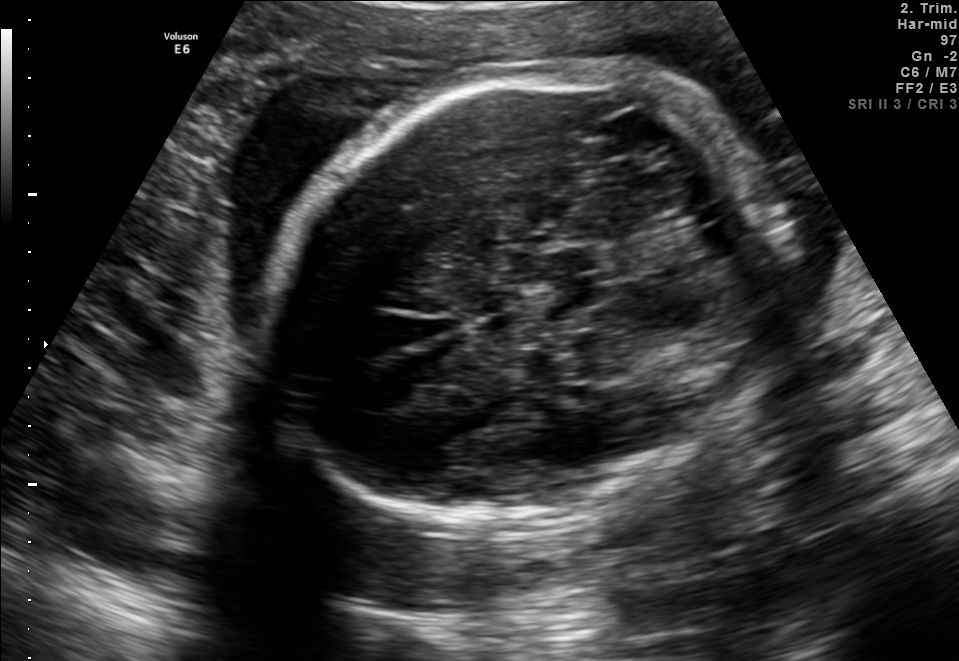
In this fetal brain, trans-cerebellum plane, give bounding boxes for the head outline, cavum septum pellucidum (CSP), and lateral ventricle (LV), where visible.

Head: [266,73,779,524]